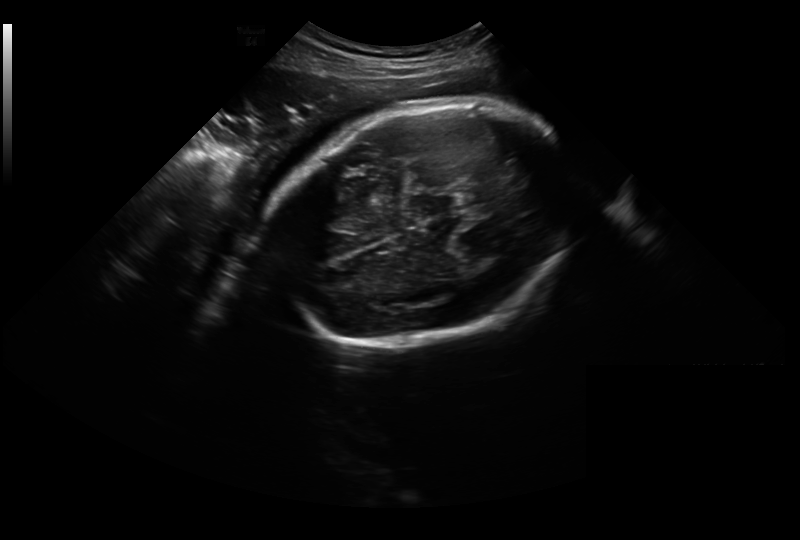
From this fetal ultrasound, estimate the head circumference (image width 261.1 mm).

Head circumference: 288.2 mm.